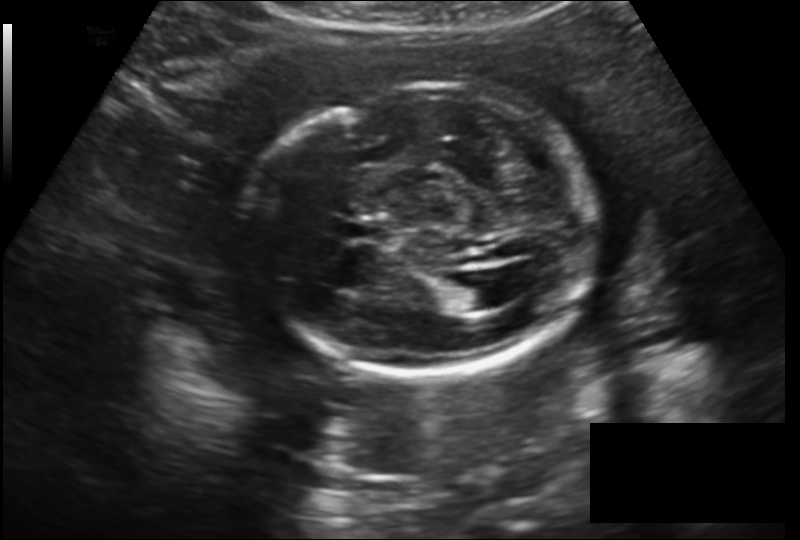
Fetal head ultrasound. Image width: 145.7 mm. Where is the cavum septum pellucidum?

CSP bounding box: [344,220,387,242]